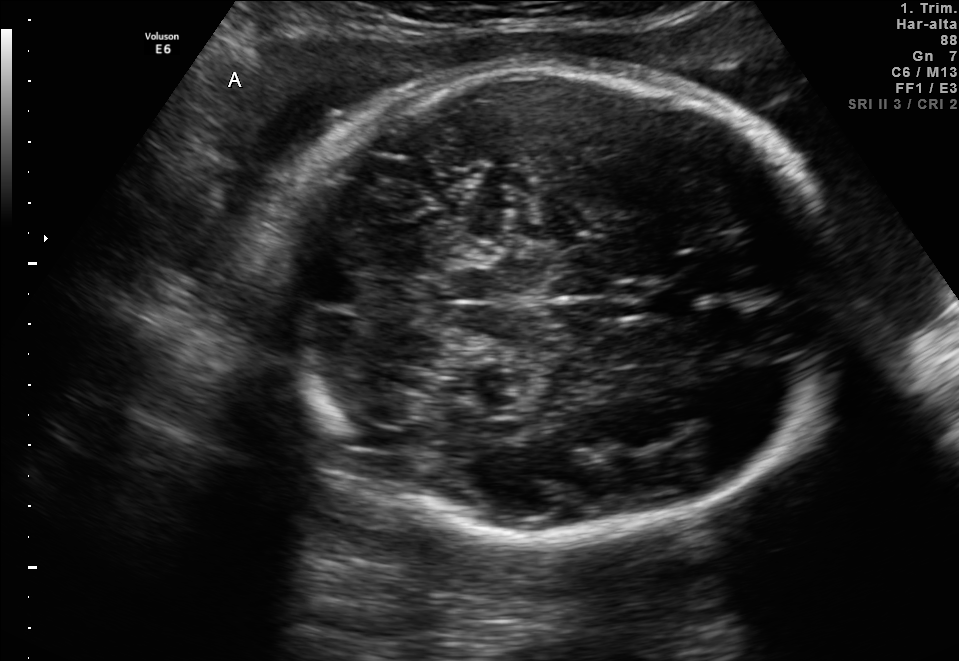
Fetal brain, trans-cerebellum plane. Give [x1,y1,x2,y2] bounding boxes for each visible structure among: fetal head, CSP, LV.

Head: [260,66,849,537]